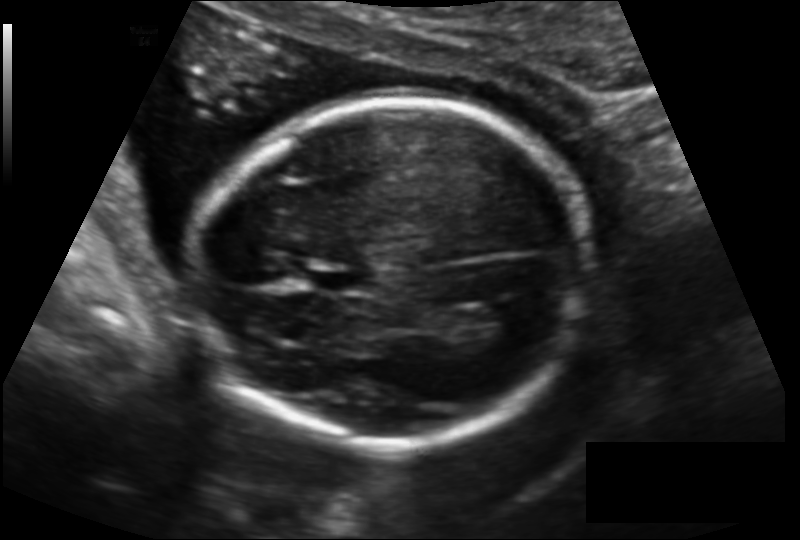
Fetal head ultrasound. Image width: 111.8 mm. Give [x1,y1,x2,y2] bounding boxes for each visible structure among: fetal head, CSP, LV.

Head: [201,99,591,444]
CSP: [309,264,370,297]
Lateral ventricle: [472,298,533,340]